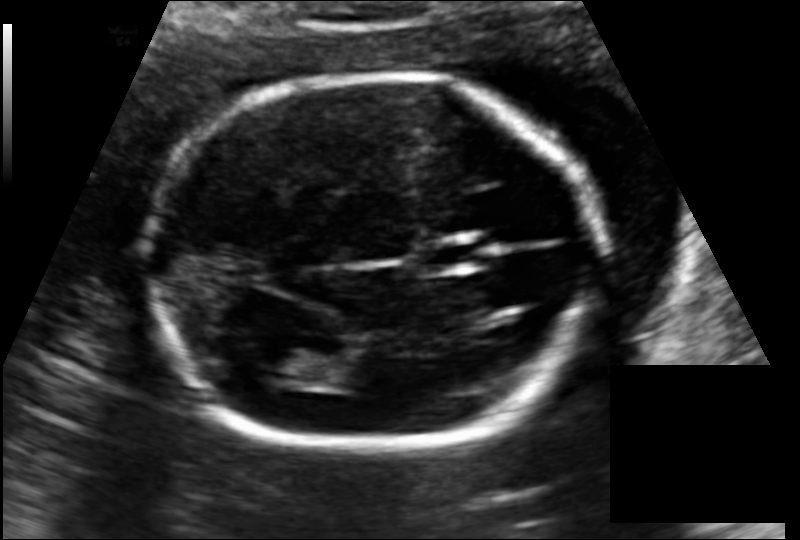
Fetal head ultrasound. Image width: 101.6 mm. Locate the cavum septum pellucidum.

CSP: [417,238,482,272]